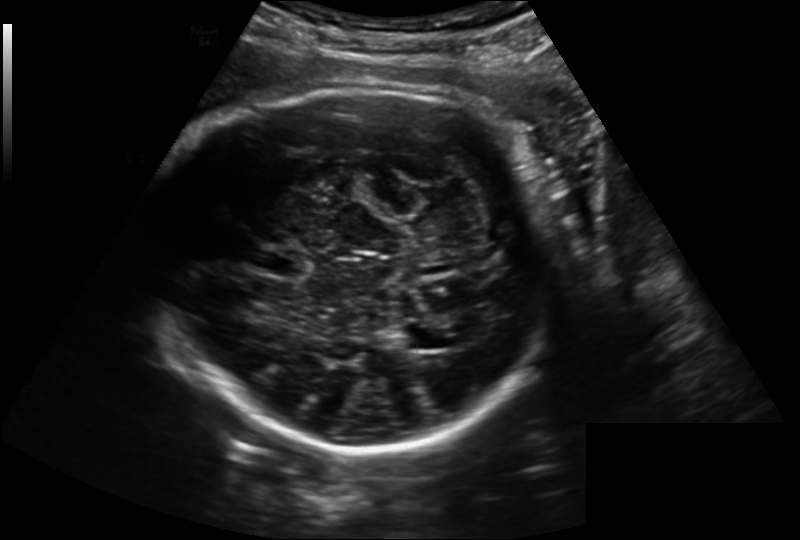
Estimate the fetal head circumference from this 2D ultrasound. Image width: 177.2 mm.

Head circumference: 281.3 mm.